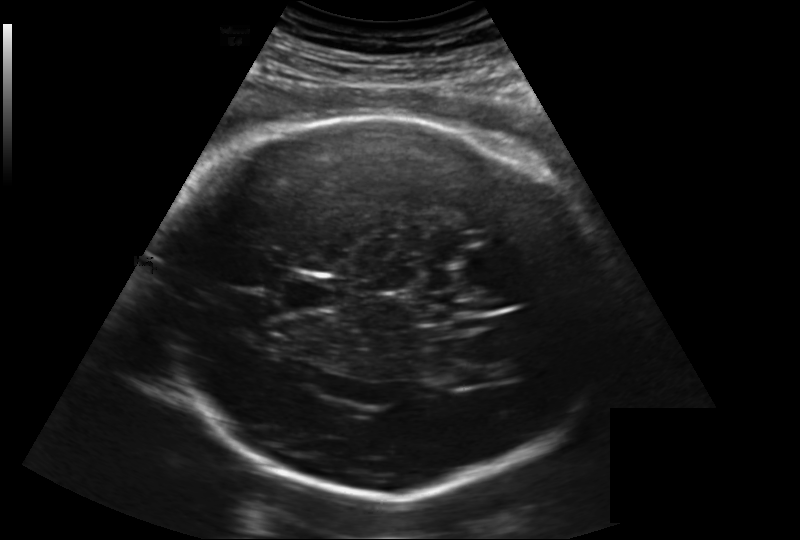
From this fetal ultrasound, estimate the head circumference (image width 175.3 mm).

Head circumference: 293.4 mm.